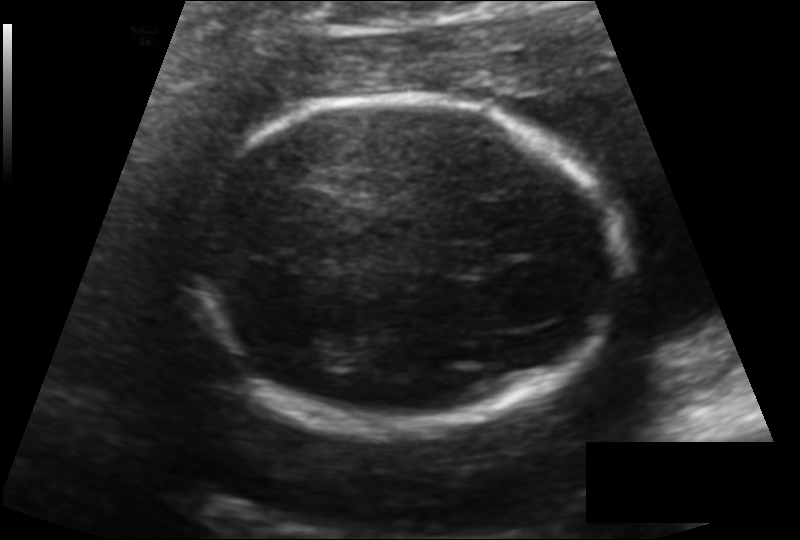
Estimate the fetal head circumference from this 2D ultrasound.

Head circumference: 166.9 mm (image width 109.0 mm).